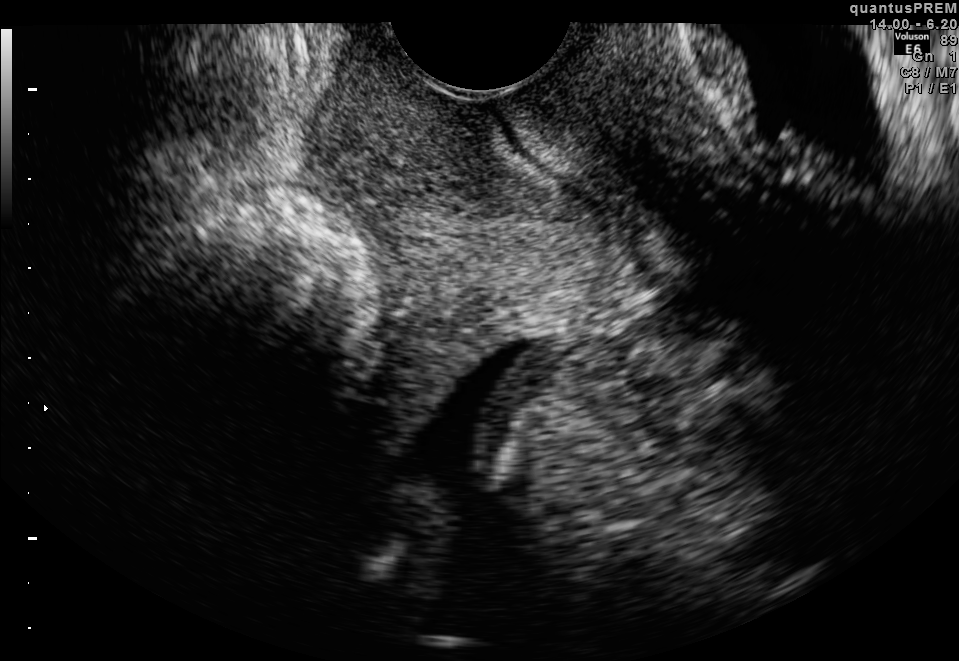
Classify this ultrasound image as one of these — fetal abdomen, fetal brain, fetal femur, fetal thorax, maternal cervix, or other. If it's fetal brain and one of the three standard brain planes (trans-thalamic, trans-cerebellum, trans-ventricular), name which.

Maternal cervix